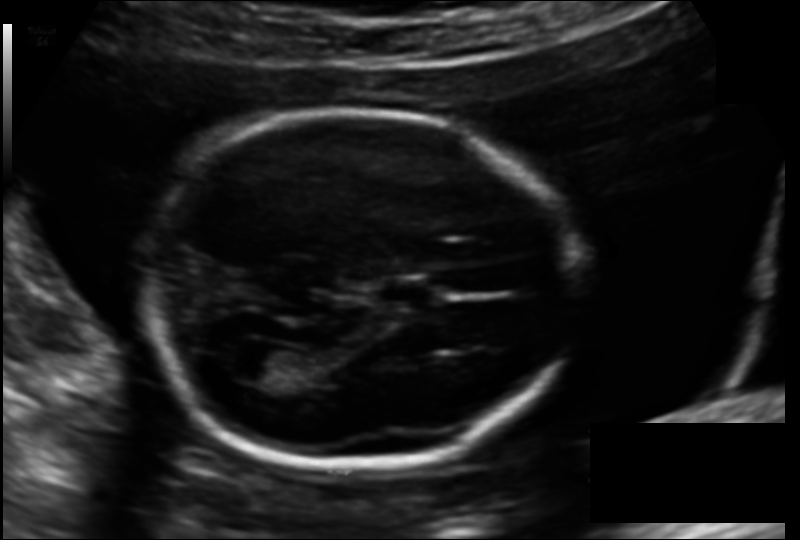
In this fetal head ultrasound, give the bounding box of the fetal head. Image width: 109.9 mm.

[153,114,569,477]